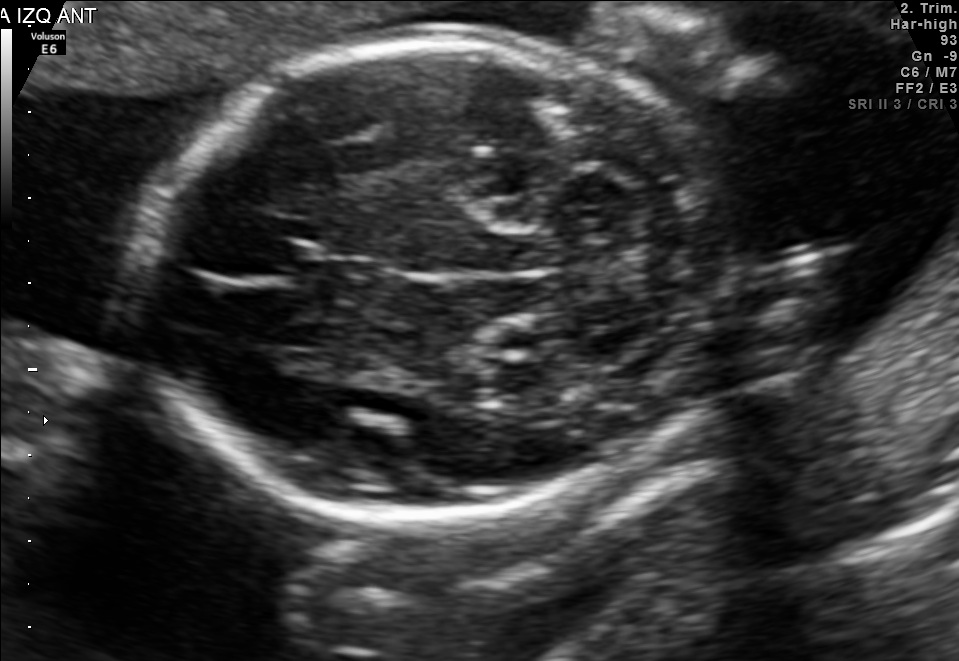
Identify the standard plane in this ultrasound image: fetal abdomen, fetal brain, fetal femur, fetal thorax, maternal cervix, or other. If it's fetal brain and one of the three standard brain planes (trans-thalamic, trans-cerebellum, trans-ventricular), name which.

Fetal brain (trans-cerebellum plane)